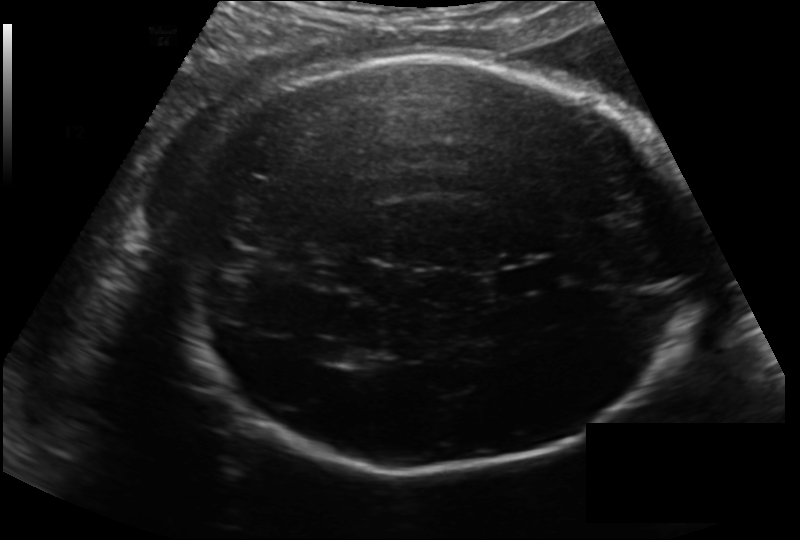
Estimate the fetal head circumference from this 2D ultrasound. Image width: 146.5 mm.

Head circumference: 274.4 mm.